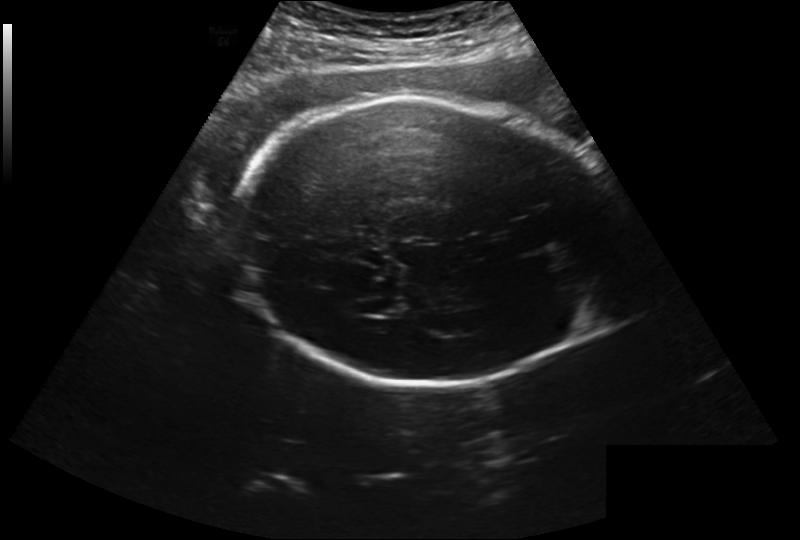
Fetal head ultrasound. Image width: 208.3 mm. Give [x1,y1,x2,y2] bounding boxes for each visible structure among: fetal head, CSP, LV.

Head: [233,97,614,387]
Lateral ventricle: [369,297,407,315]